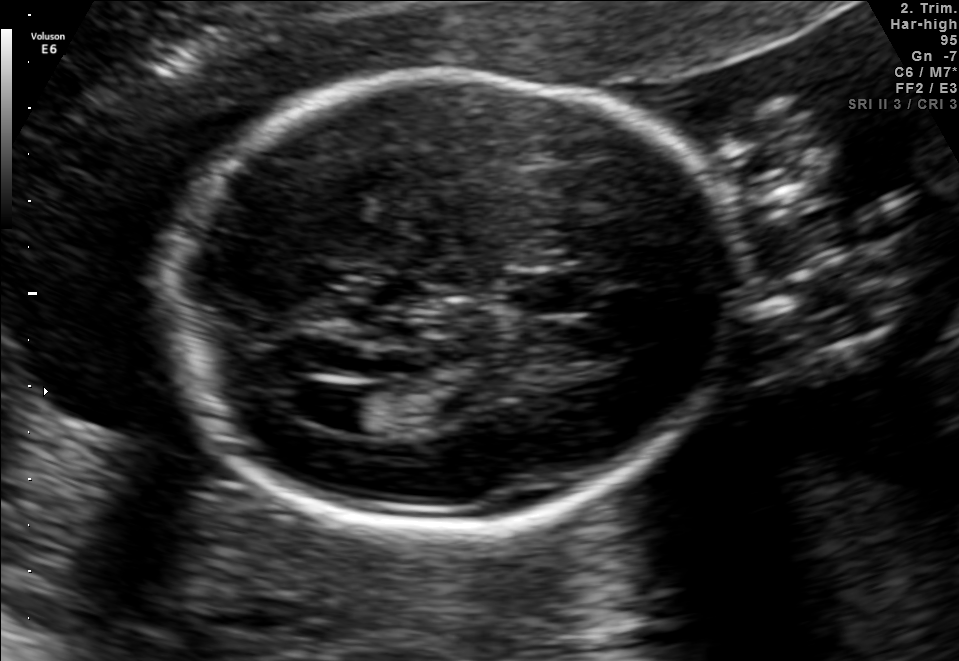
Fetal brain, trans-ventricular plane. Where is the fetal head?

Head bounding box: [157,64,754,537]